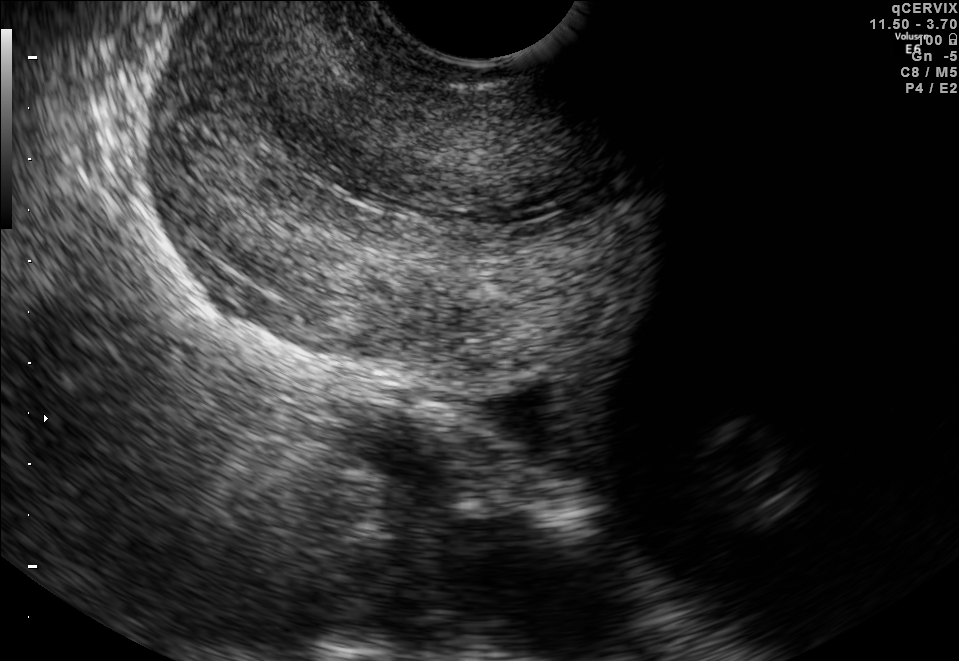
Classify this ultrasound image as one of these — fetal abdomen, fetal brain, fetal femur, fetal thorax, maternal cervix, or other. If it's fetal brain and one of the three standard brain planes (trans-thalamic, trans-cerebellum, trans-ventricular), name which.

Maternal cervix